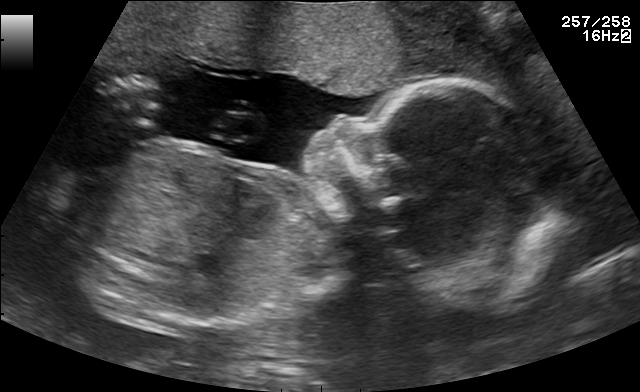
Identify the standard plane in this ultrasound image: fetal abdomen, fetal brain, fetal femur, fetal thorax, maternal cervix, or other. If it's fetal brain and one of the three standard brain planes (trans-thalamic, trans-cerebellum, trans-ventricular), name which.

Other